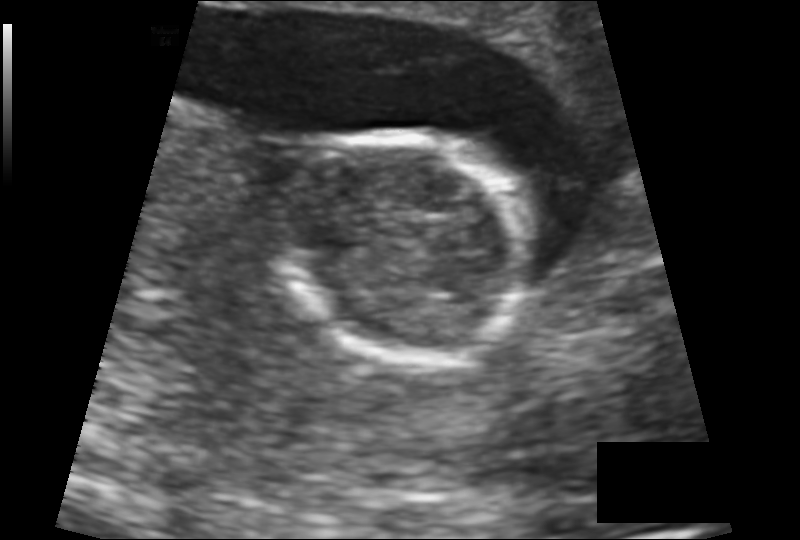
Estimate the fetal head circumference from this 2D ultrasound.

Head circumference: 105.5 mm (image width 109.7 mm).